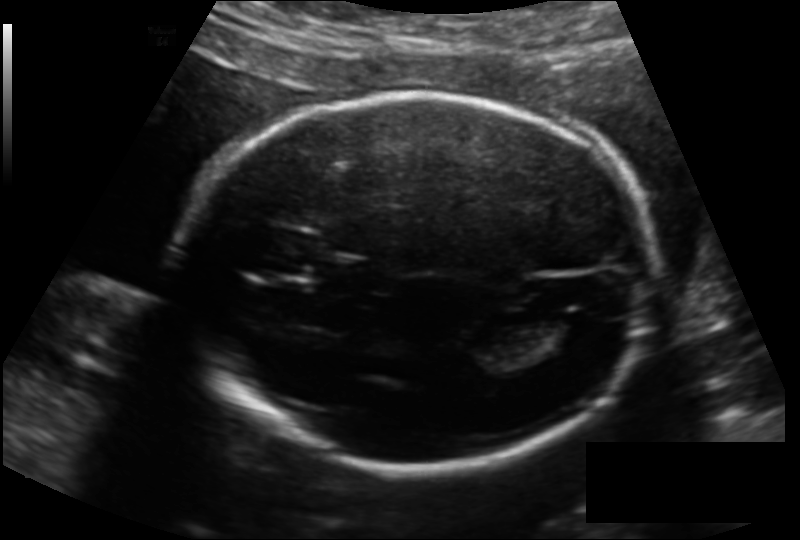
Measure the fetal head circumference shown in this ultrasound image. Image width: 120.8 mm.

Head circumference: 208.9 mm.